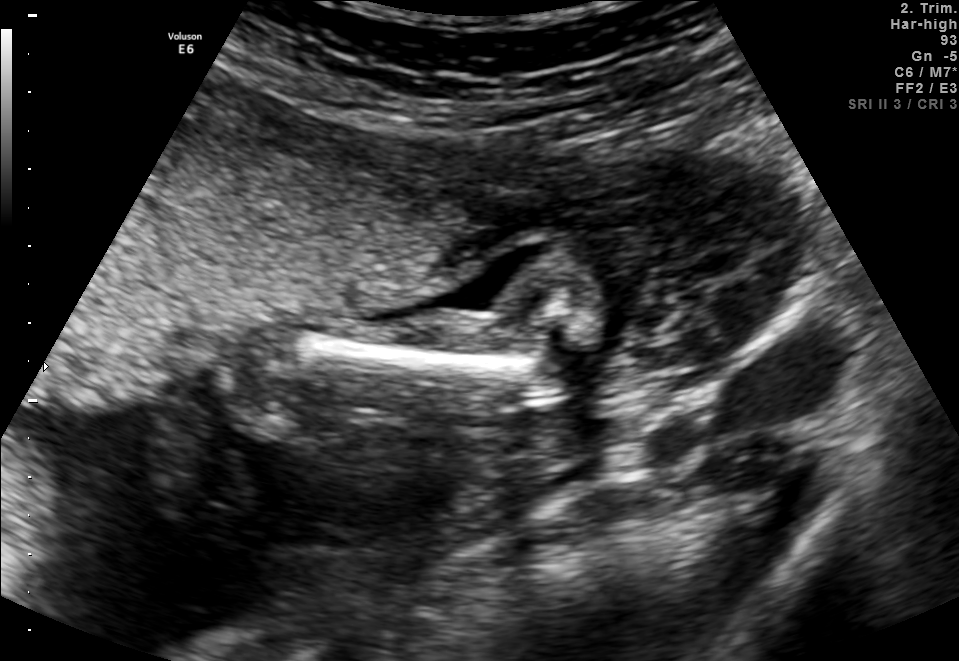
Identify the standard plane in this ultrasound image: fetal abdomen, fetal brain, fetal femur, fetal thorax, maternal cervix, or other. If it's fetal brain and one of the three standard brain planes (trans-thalamic, trans-cerebellum, trans-ventricular), name which.

Other